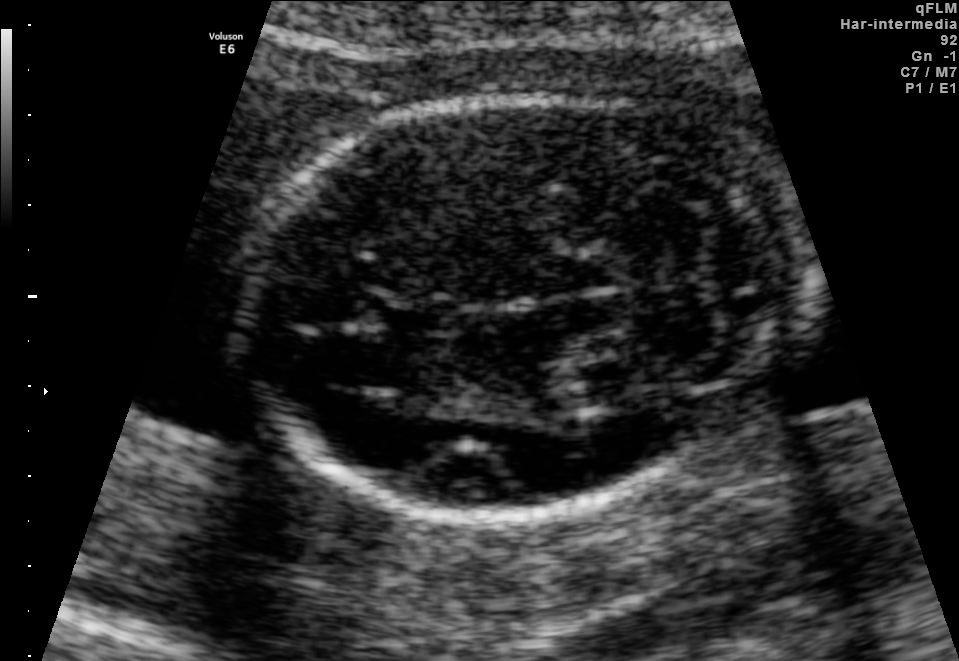
Identify the standard plane in this ultrasound image: fetal abdomen, fetal brain, fetal femur, fetal thorax, maternal cervix, or other. If it's fetal brain and one of the three standard brain planes (trans-thalamic, trans-cerebellum, trans-ventricular), name which.

Fetal brain (trans-cerebellum plane)